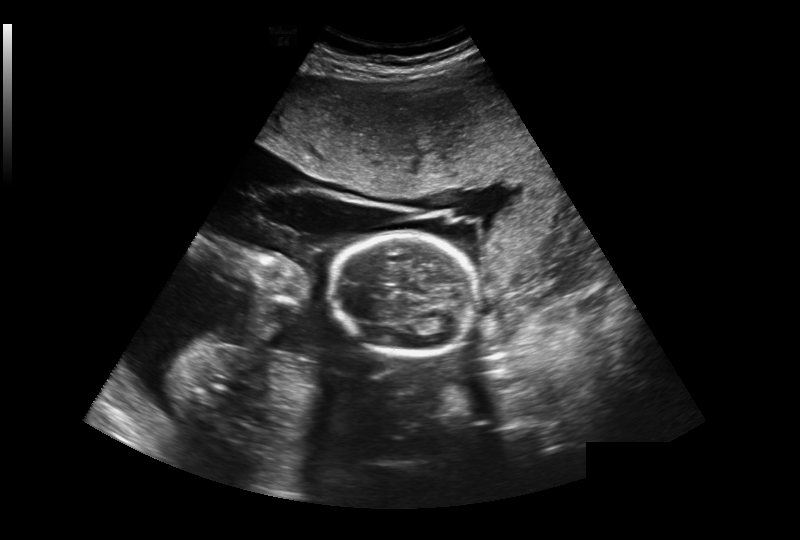
Fetal head ultrasound. Image width: 314.6 mm. Where is the fetal head?

Head bounding box: [331,234,477,355]